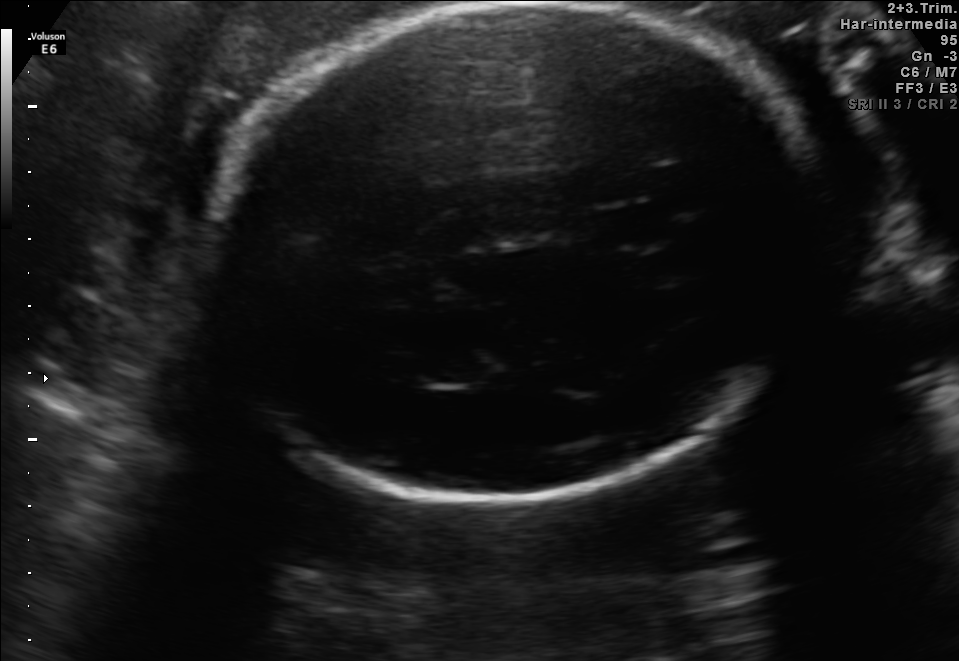
Which standard ultrasound plane is shown: fetal abdomen, fetal brain, fetal femur, fetal thorax, maternal cervix, or other? If it's fetal brain and one of the three standard brain planes (trans-thalamic, trans-cerebellum, trans-ventricular), name which.

Fetal brain (trans-thalamic plane)